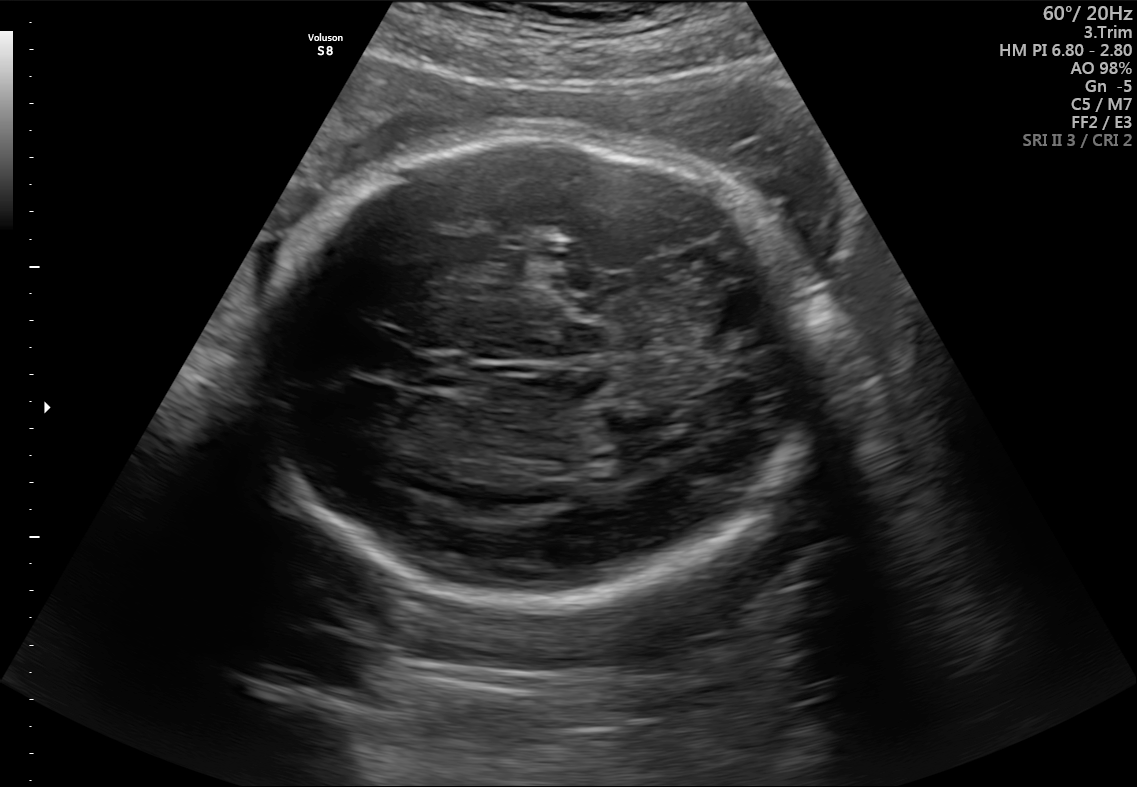
Fetal brain, trans-thalamic plane. Give [x1,y1,x2,y2] bounding boxes for each visible structure among: fetal head, CSP, LV.

Head: [251,135,822,607]
CSP: [398,351,458,394]